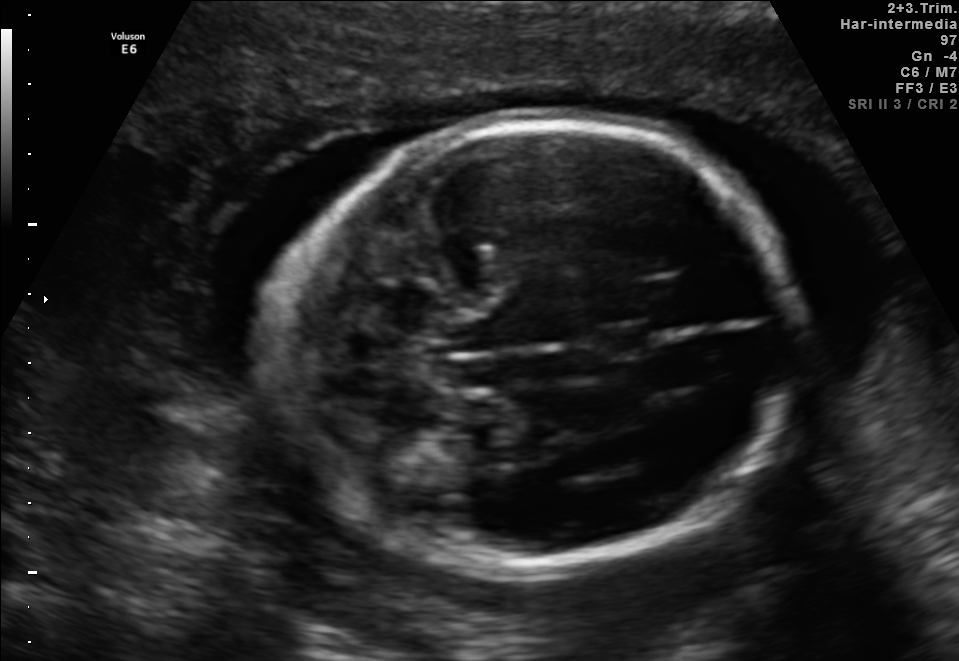
In this fetal brain, trans-cerebellum plane, give the bounding box of the fetal head.

[275,114,790,575]